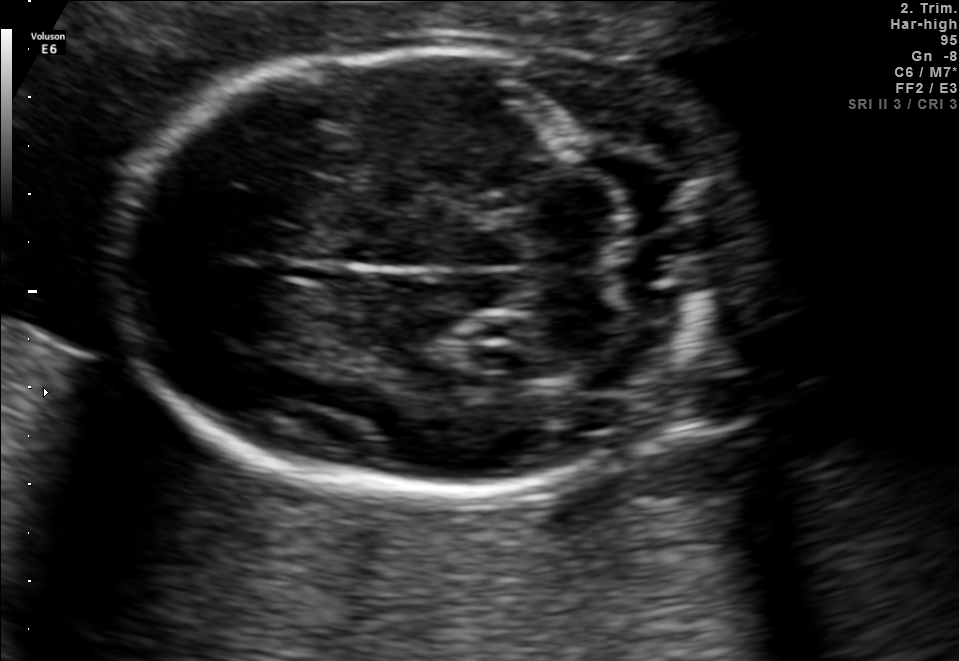
Fetal brain, trans-cerebellum plane. Locate the fetal head and, if visible, the cavum septum pellucidum (CSP) and lateral ventricle (LV). Give bounding boxes as [x1,y1,x2,y2].

Head: [111,50,752,491]